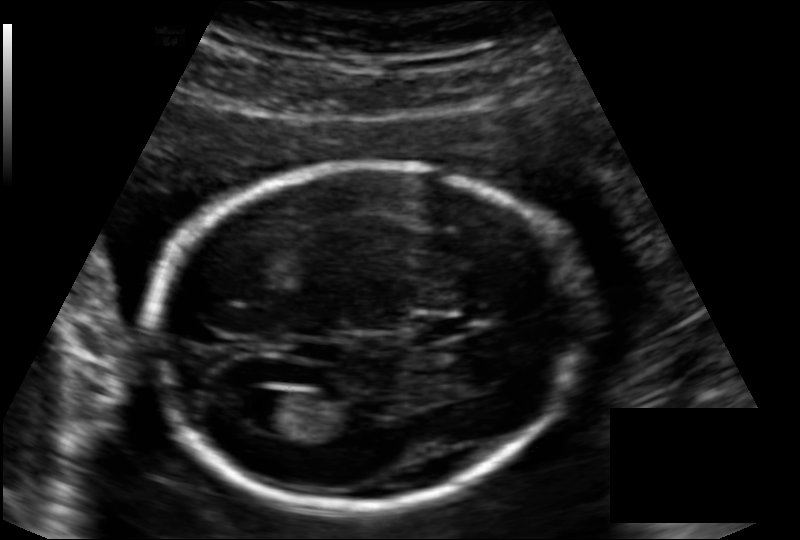
Estimate the fetal head circumference from this 2D ultrasound. Image width: 108.5 mm.

Head circumference: 173.3 mm.